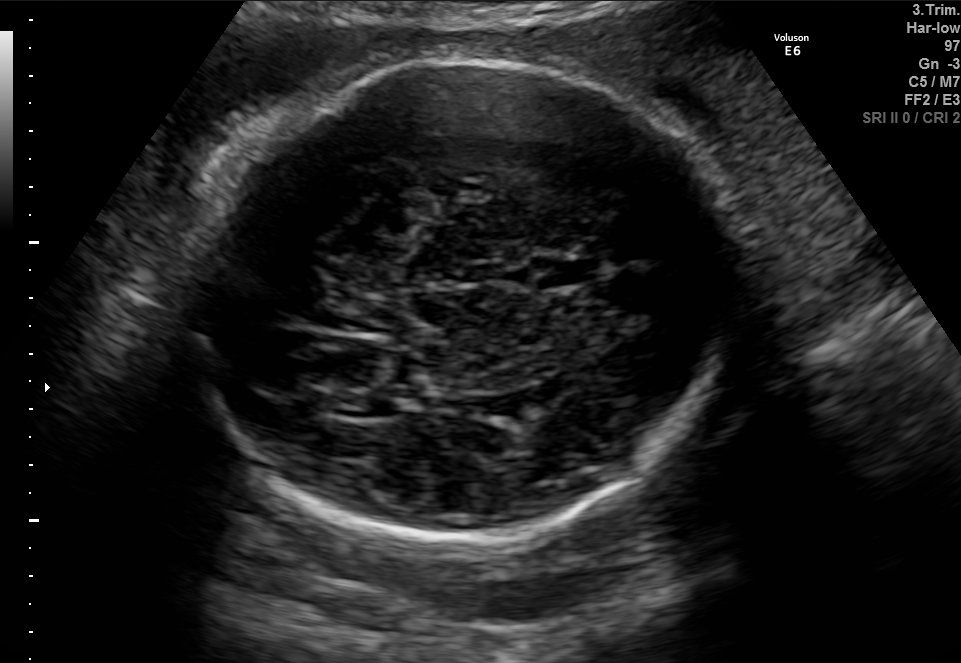
Fetal brain, trans-thalamic plane. Locate the fetal head.

Head: [181,57,746,548]